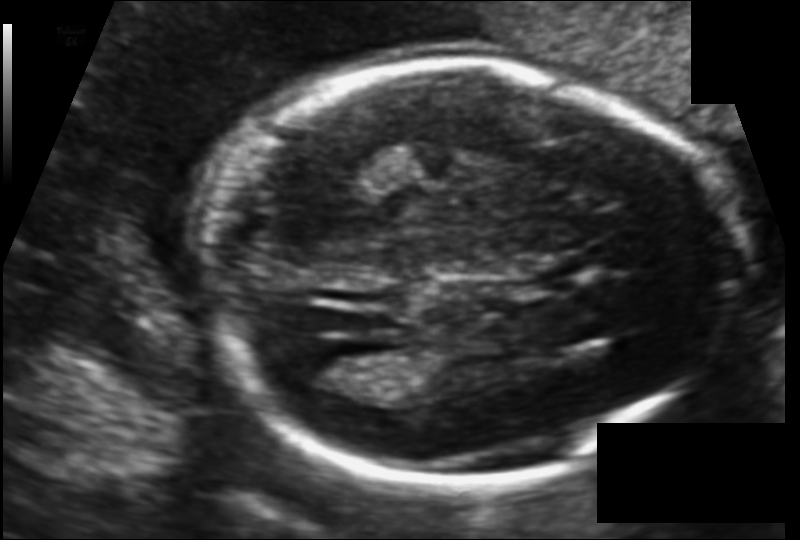
Fetal head ultrasound. Image width: 93.1 mm. Where is the fetal head?

Head bounding box: [198,60,736,485]